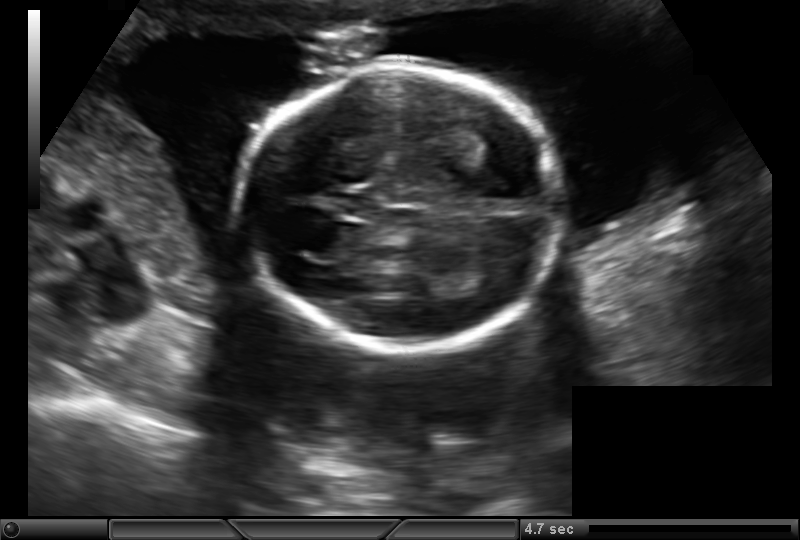
Estimate the fetal head circumference from this 2D ultrasound.

Head circumference: 160.4 mm (image width 129.0 mm).